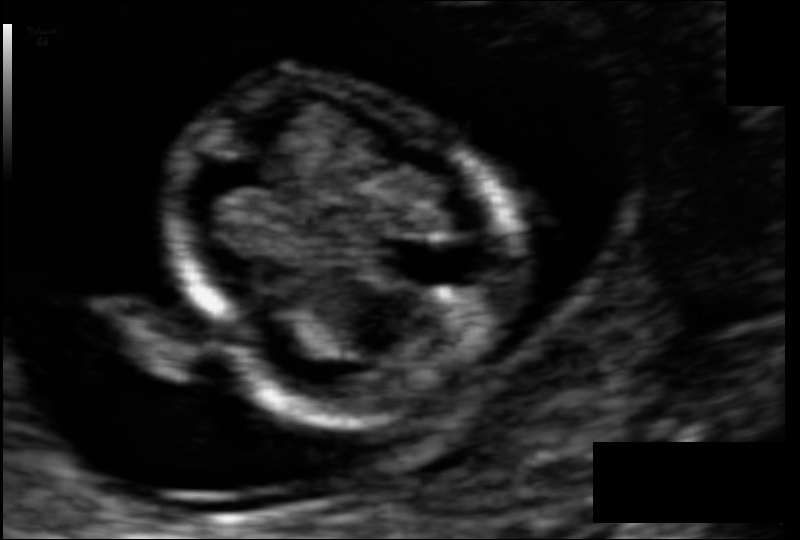
Fetal head ultrasound. Image width: 47.3 mm. Locate the fetal head.

Head: [165,75,513,416]